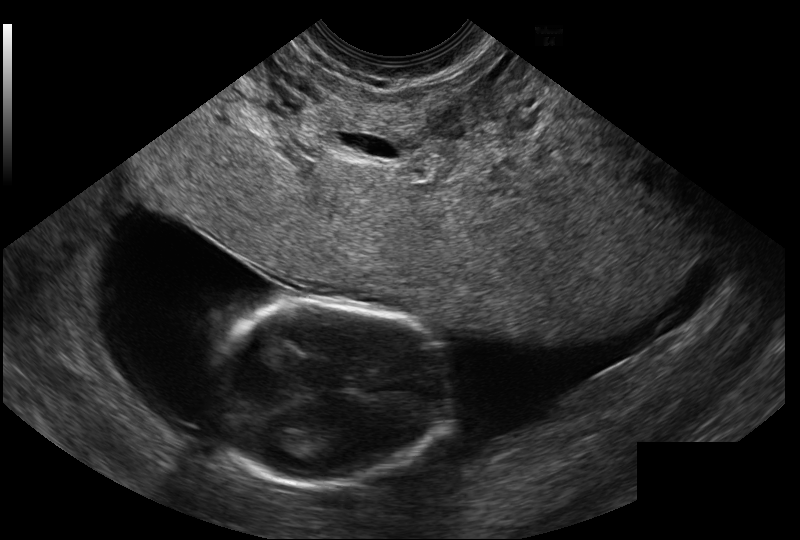
Measure the fetal head circumference shown in this ultrasound image. Image width: 91.4 mm.

Head circumference: 80.3 mm.